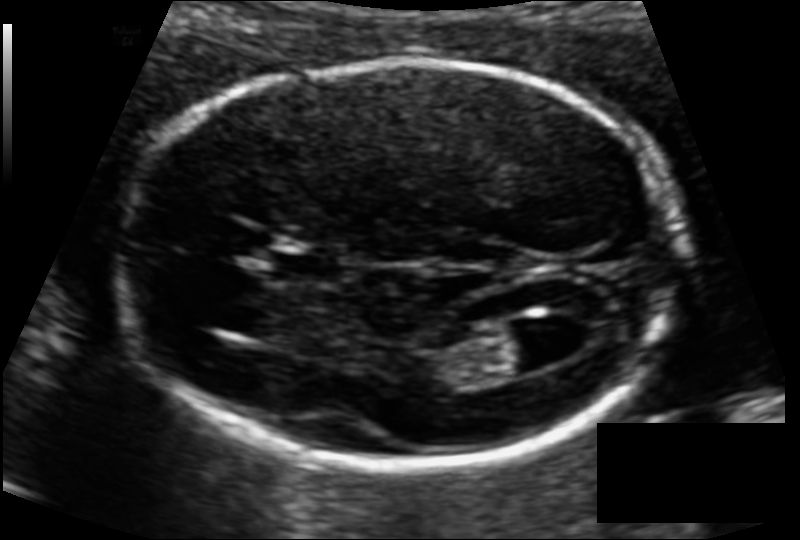
Fetal head ultrasound. Image width: 83.4 mm. Locate the fetal head and, if visible, the cavum septum pellucidum (CSP) and lateral ventricle (LV). Give bounding boxes as [x1,y1,x2,y2].

Head: [121,60,686,462]
CSP: [272,253,342,281]
Lateral ventricle: [485,314,574,380]